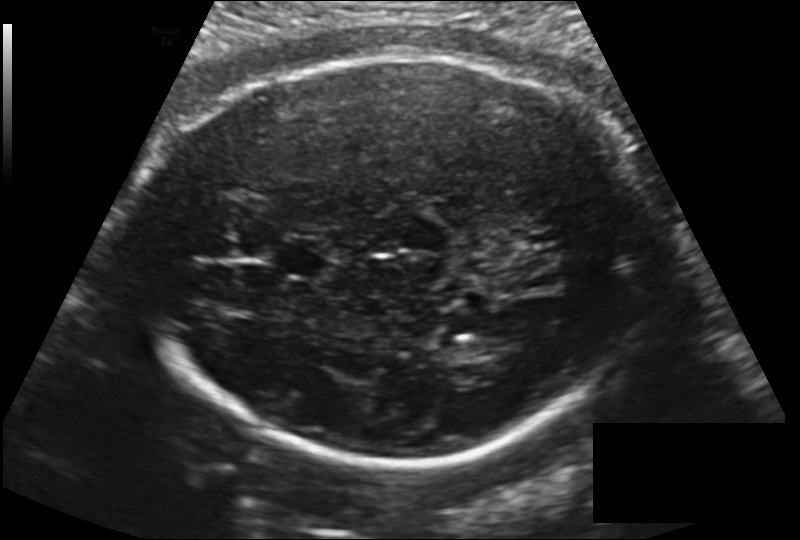
Fetal head ultrasound. Image width: 144.8 mm. Locate the cavum septum pellucidum.

CSP: [274,237,336,279]